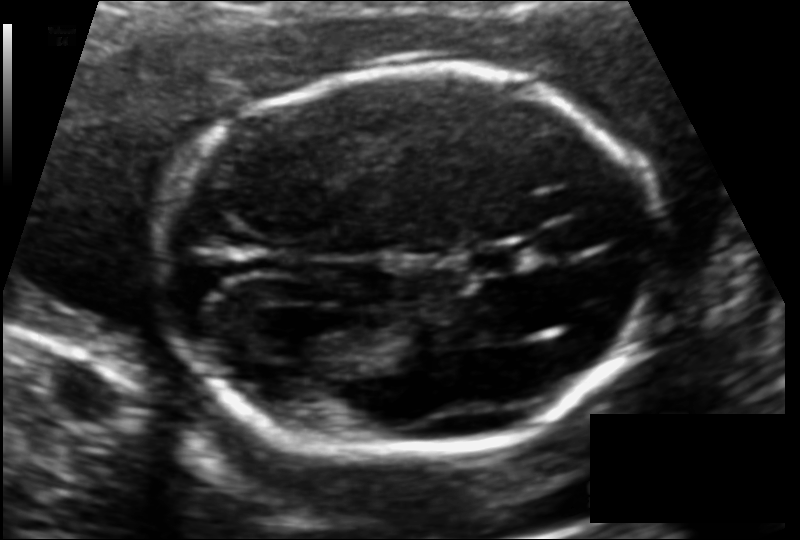
Measure the fetal head circumference shown in this ultrasound image. Image width: 93.1 mm.

Head circumference: 168.3 mm.